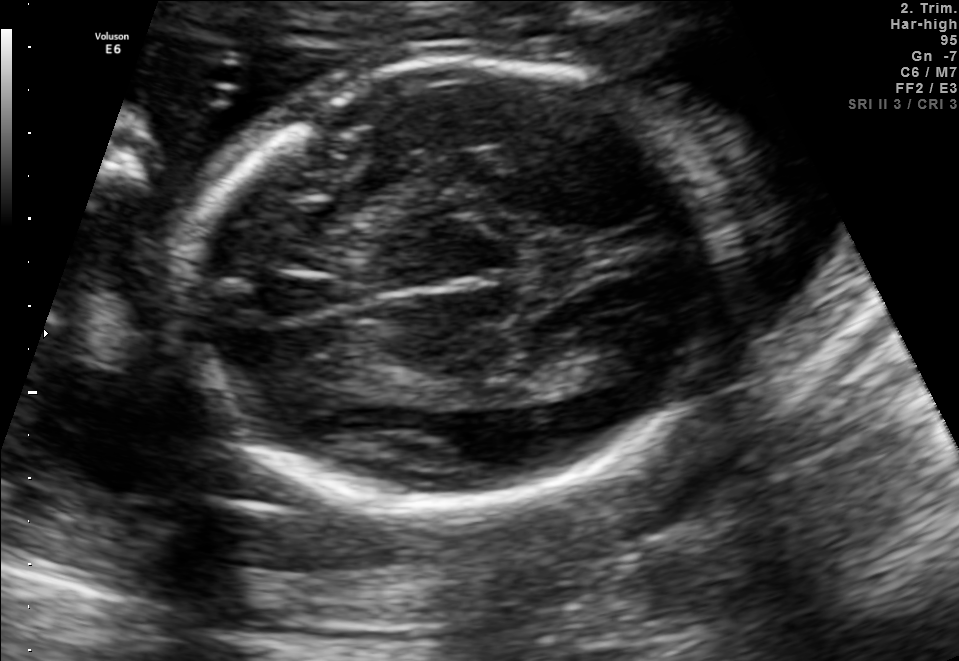
Fetal brain, trans-thalamic plane. Where is the fetal head?

Head bounding box: [182,56,719,507]